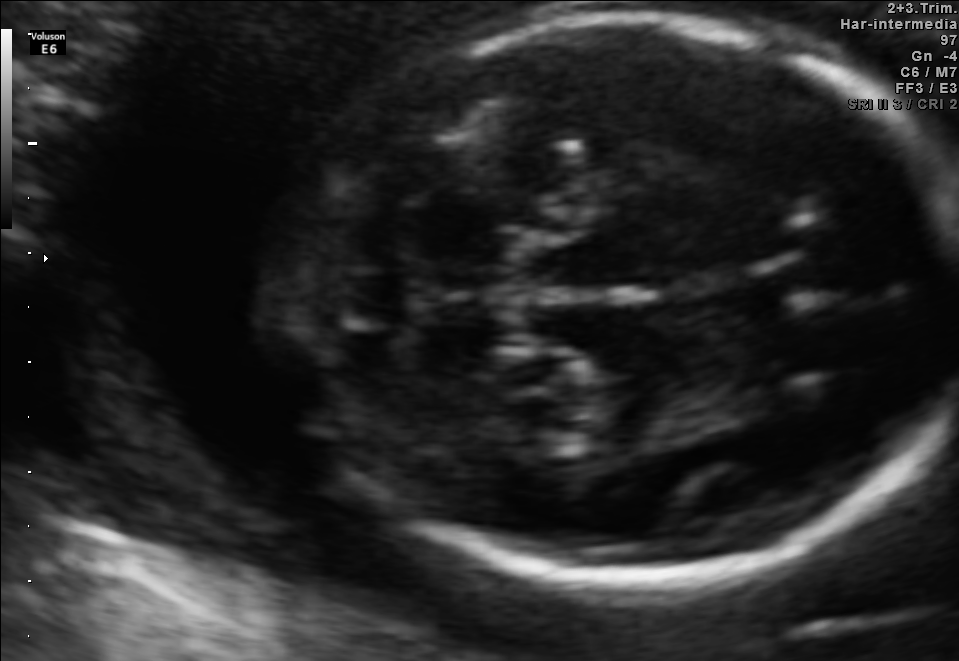
Fetal brain, trans-cerebellum plane. Locate the fetal head and, if visible, the cavum septum pellucidum (CSP) and lateral ventricle (LV). Give bounding boxes as [x1,y1,x2,y2].

Head: [284,14,957,581]